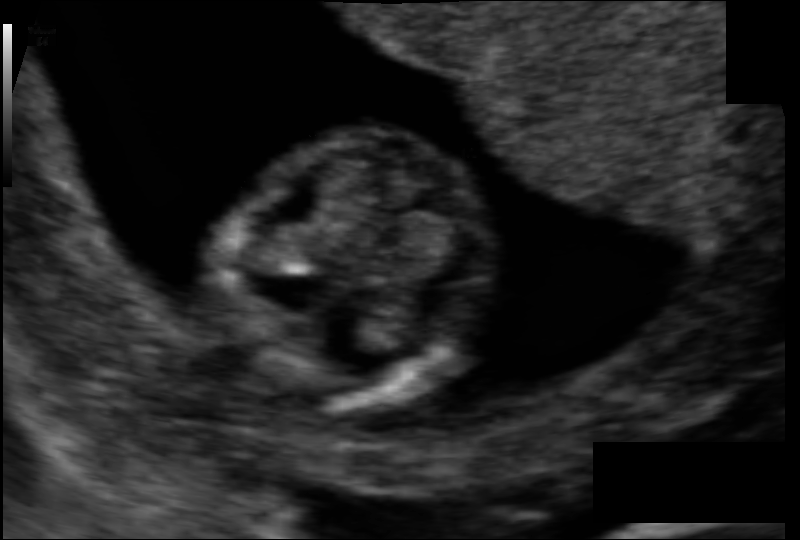
Estimate the fetal head circumference from this 2D ultrasound. Image width: 61.7 mm.

Head circumference: 69.6 mm.